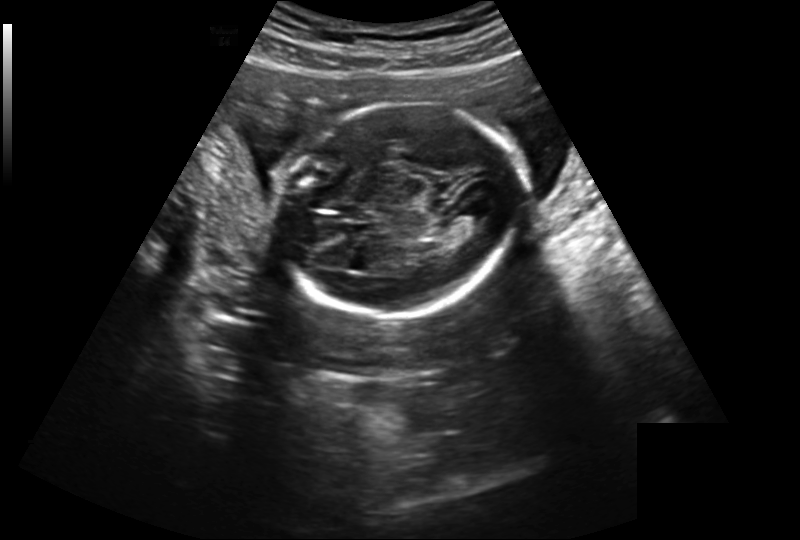
Estimate the fetal head circumference from this 2D ultrasound.

Head circumference: 179.5 mm (image width 191.4 mm).